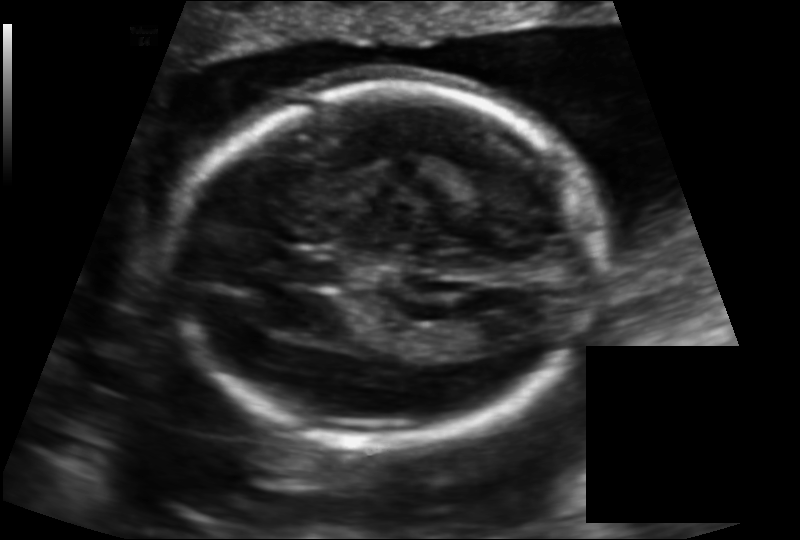
From this fetal ultrasound, estimate the head circumference (image width 106.6 mm).

Head circumference: 171.1 mm.